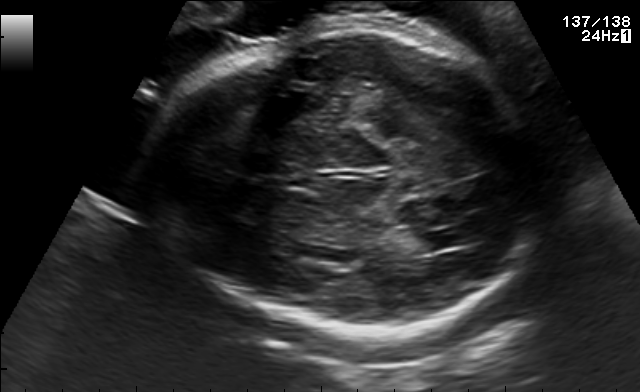
Fetal brain, trans-thalamic plane. Give [x1,y1,x2,y2] bounding boxes for each visible structure among: fetal head, CSP, LV.

Head: [145,26,555,333]
Lateral ventricle: [410,224,469,256]